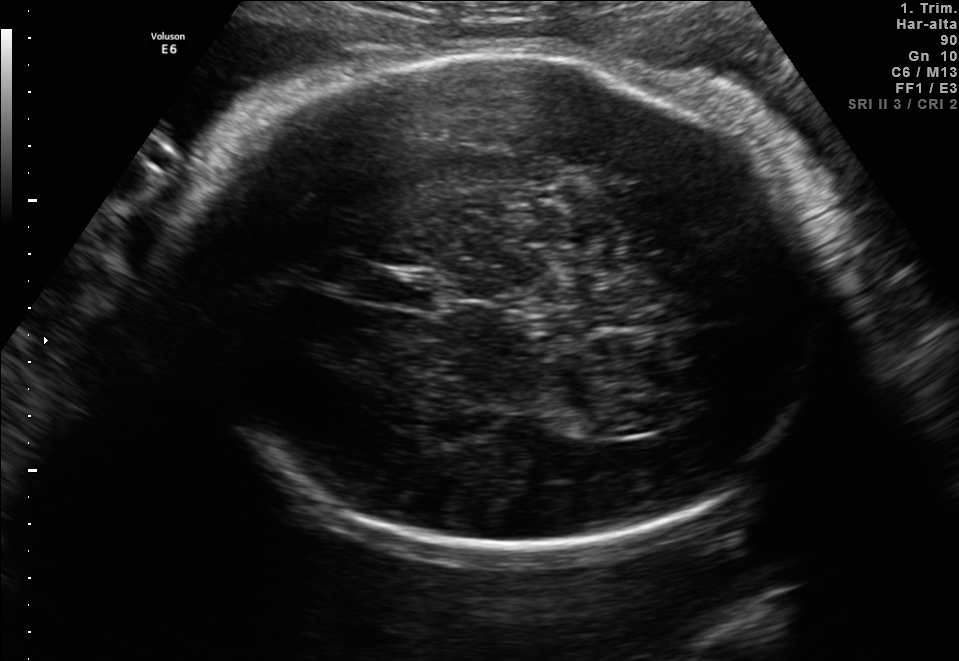
Fetal brain, trans-thalamic plane. Locate the fetal head and, if visible, the cavum septum pellucidum (CSP) and lateral ventricle (LV). Give bounding boxes as [x1,y1,x2,y2].

Head: [189,46,816,545]
CSP: [360,265,438,311]
Lateral ventricle: [586,402,661,441]